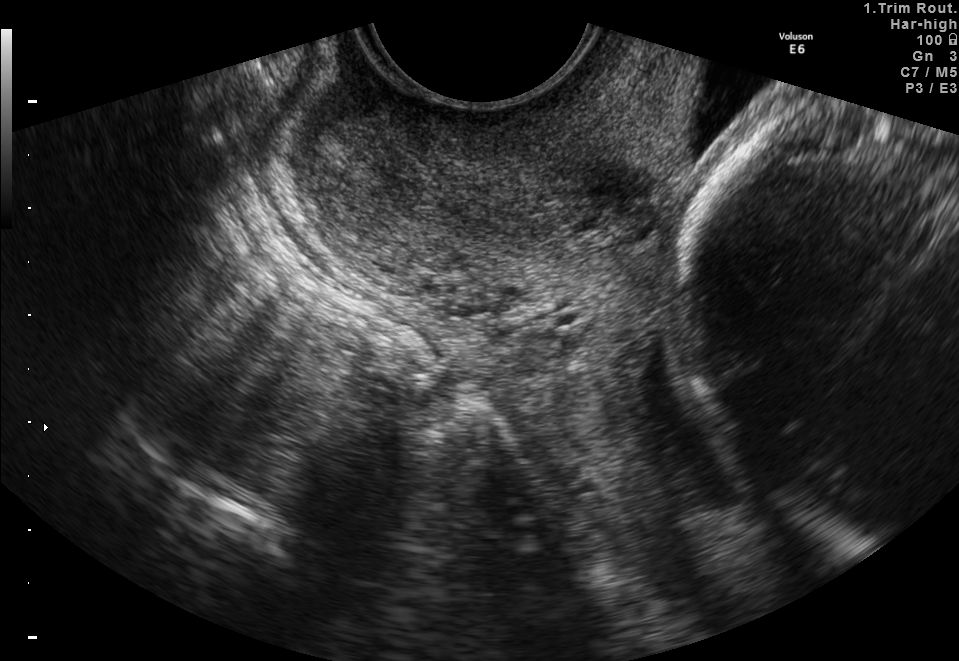
Classify this ultrasound image as one of these — fetal abdomen, fetal brain, fetal femur, fetal thorax, maternal cervix, or other. If it's fetal brain and one of the three standard brain planes (trans-thalamic, trans-cerebellum, trans-ventricular), name which.

Maternal cervix